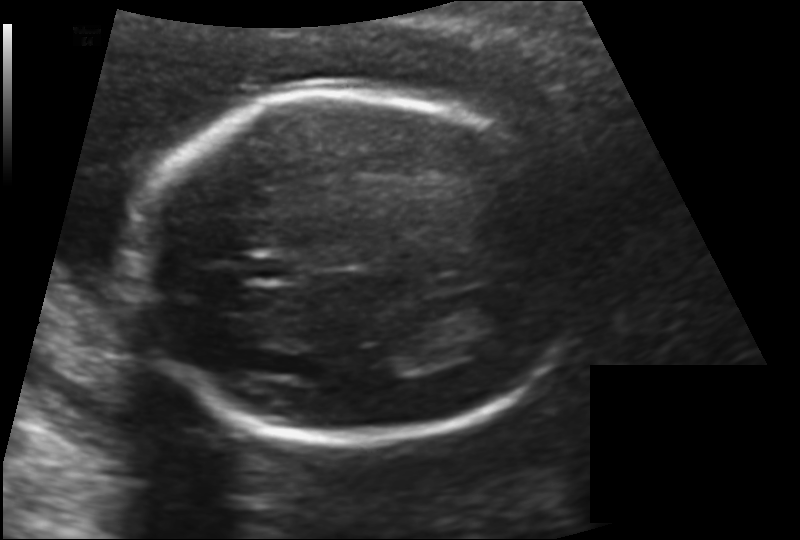
Measure the fetal head circumference shown in this ultrasound image. Image width: 113.8 mm.

Head circumference: 185.1 mm.